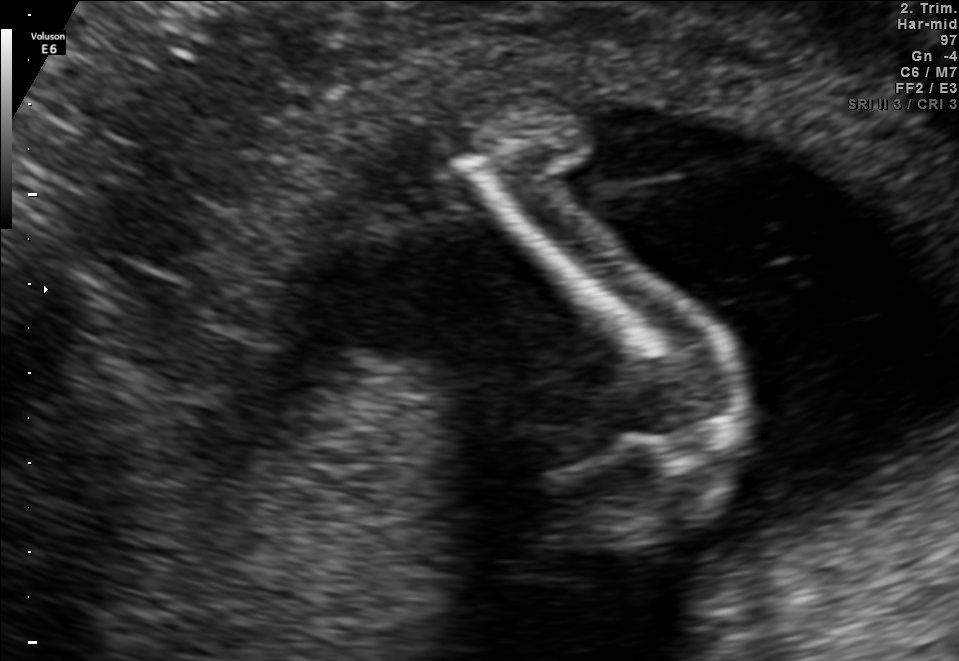
This is a 2D ultrasound frame. Does it show fetal abdomen, fetal brain, fetal femur, fetal thorax, maternal cervix, or other? If it's fetal brain and one of the three standard brain planes (trans-thalamic, trans-cerebellum, trans-ventricular), name which.

Other